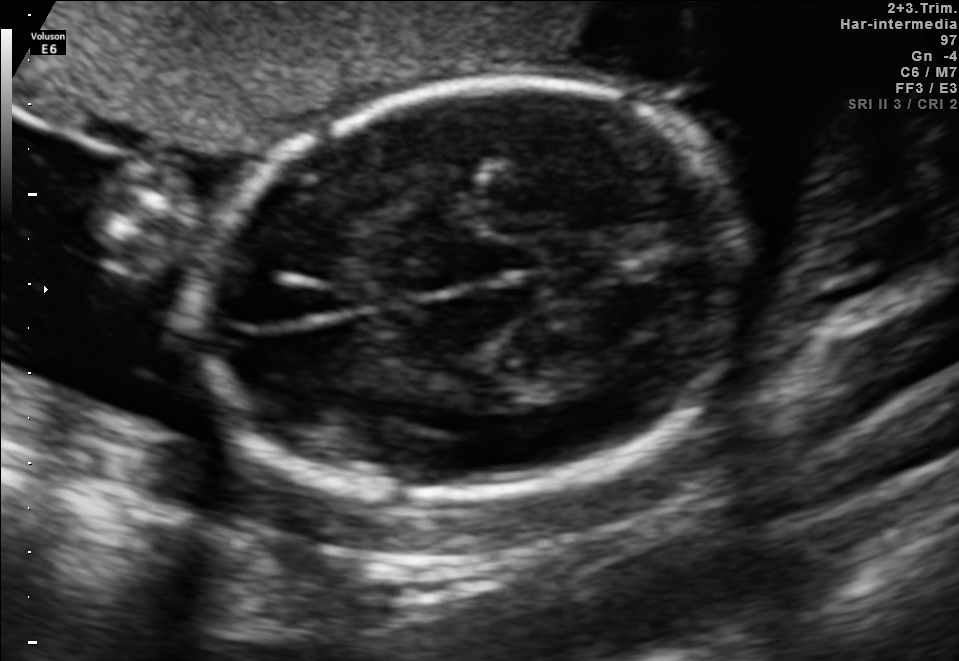
Fetal brain, trans-thalamic plane. Locate the fetal head and, if visible, the cavum septum pellucidum (CSP) and lateral ventricle (LV). Give bounding boxes as [x1,y1,x2,y2].

Head: [193,80,752,495]